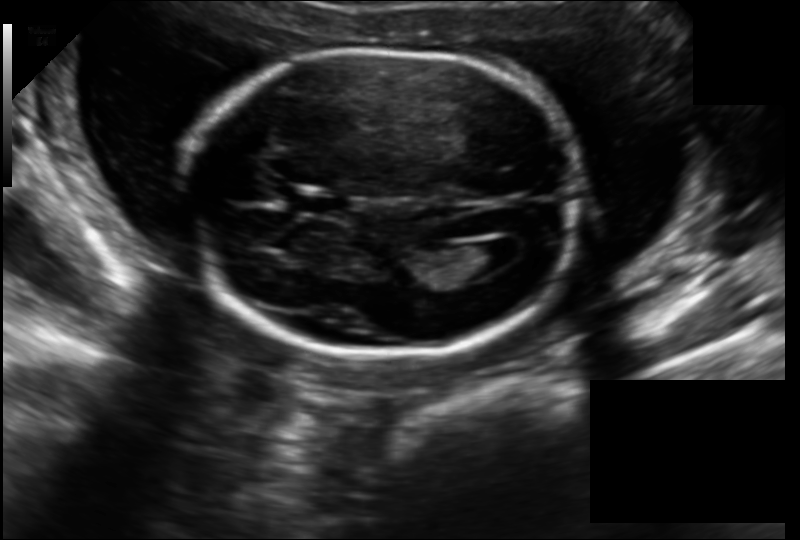
Estimate the fetal head circumference from this 2D ultrasound.

Head circumference: 180.4 mm (image width 125.8 mm).